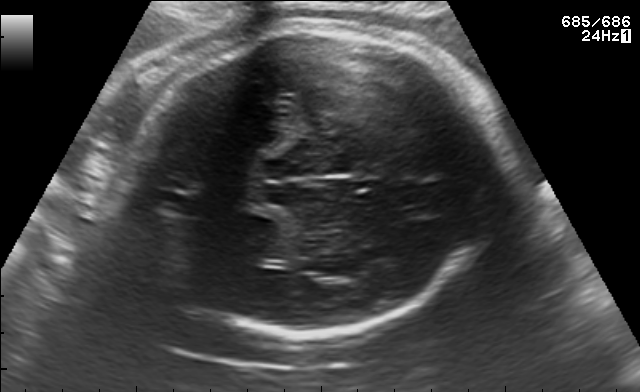
In this fetal brain, trans-thalamic plane, give bounding boxes for the head outline, cavum septum pellucidum (CSP), and lateral ventricle (LV), where visible.

Head: [128,24,501,334]